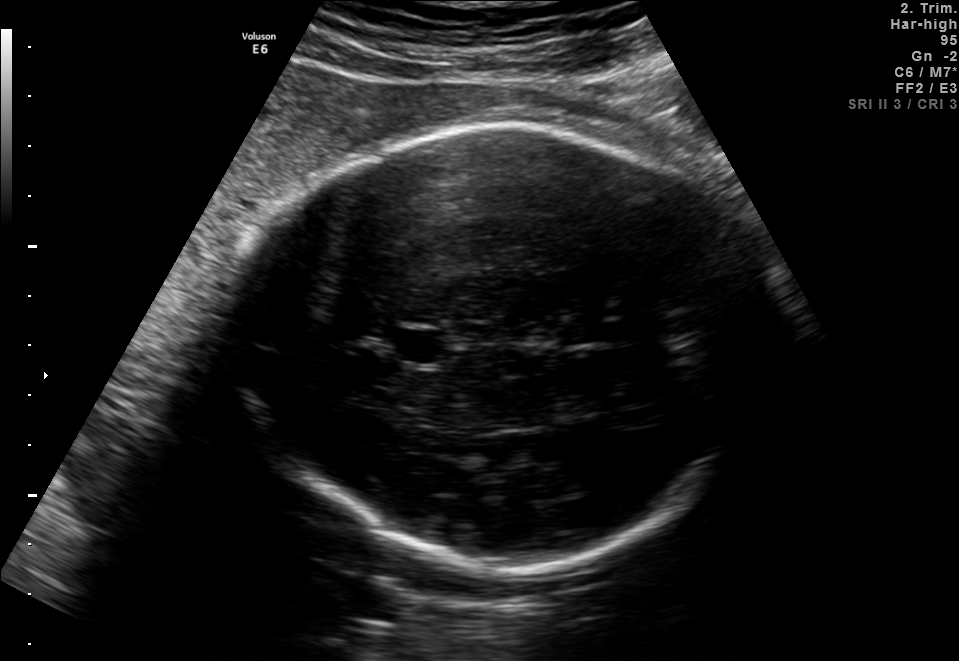
This is a 2D ultrasound frame. Does it show fetal abdomen, fetal brain, fetal femur, fetal thorax, maternal cervix, or other? If it's fetal brain and one of the three standard brain planes (trans-thalamic, trans-cerebellum, trans-ventricular), name which.

Fetal brain (trans-thalamic plane)